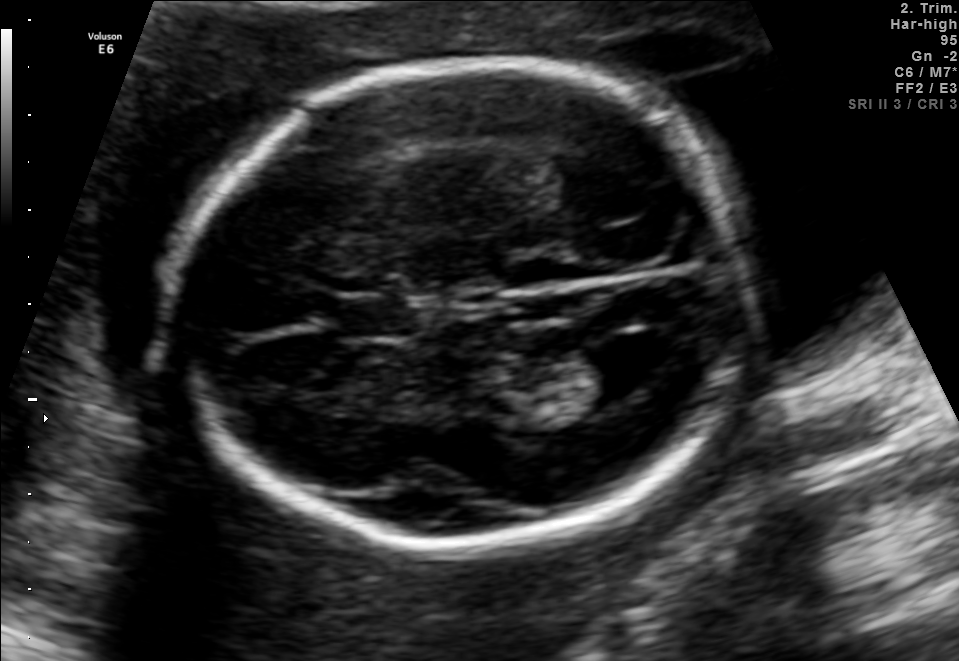
In this fetal brain, trans-ventricular plane, give bounding boxes for the head outline, cavum septum pellucidum (CSP), and lateral ventricle (LV), where visible.

Head: [160,57,761,562]
CSP: [318,294,424,342]
Lateral ventricle: [566,325,678,412]